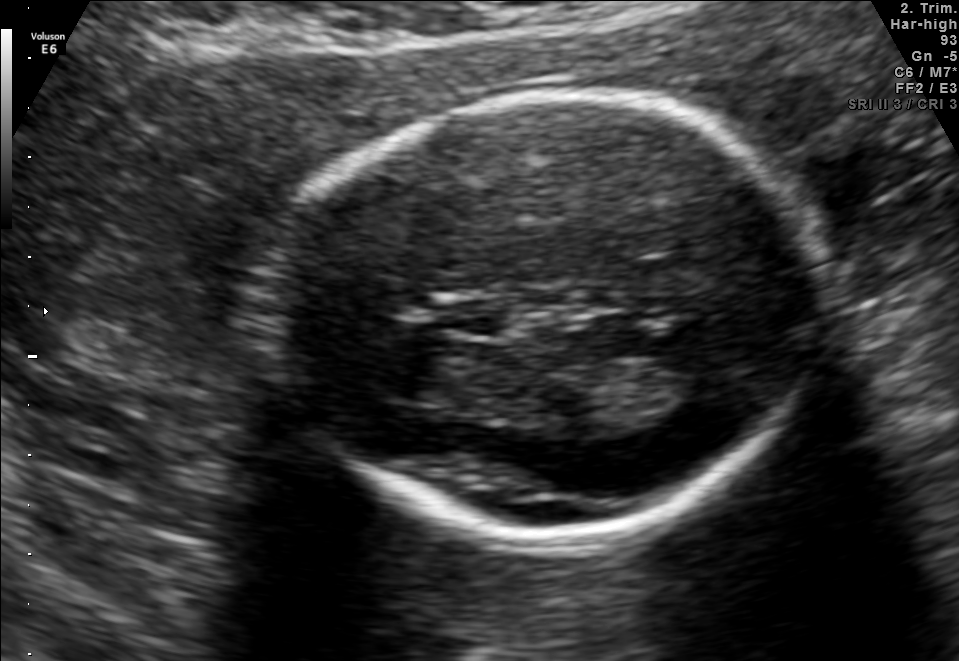
Classify this ultrasound image as one of these — fetal abdomen, fetal brain, fetal femur, fetal thorax, maternal cervix, or other. If it's fetal brain and one of the three standard brain planes (trans-thalamic, trans-cerebellum, trans-ventricular), name which.

Fetal brain (trans-thalamic plane)